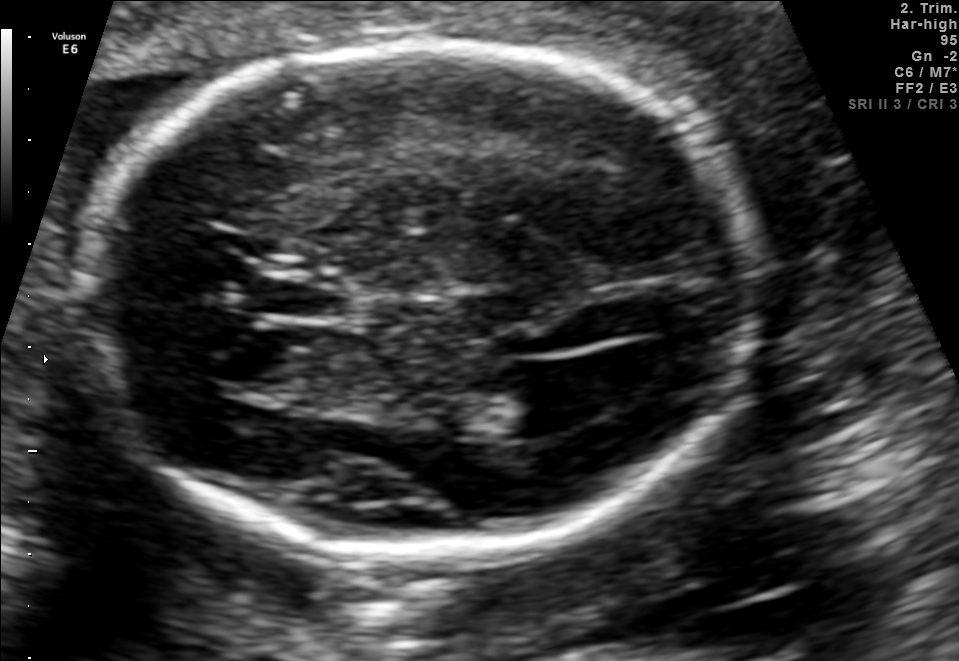
Fetal brain, trans-ventricular plane. Locate the lateral ventricle.

Lateral ventricle: [497,351,618,441]